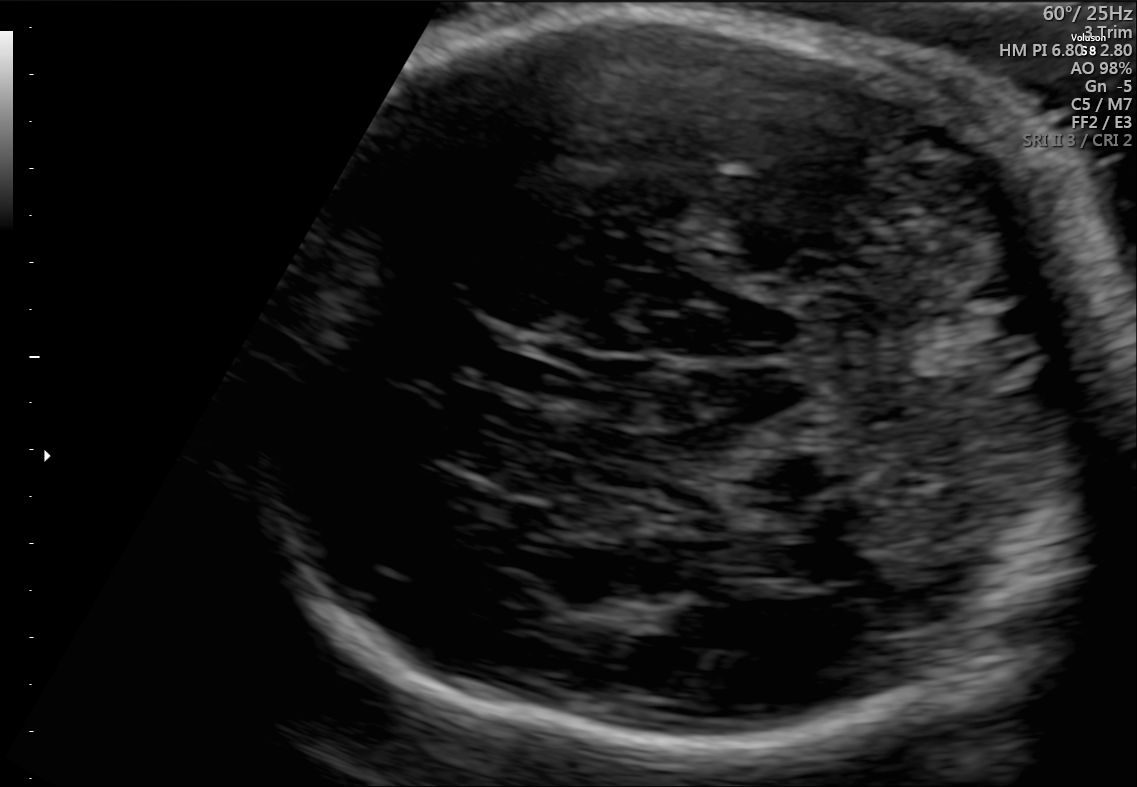
Fetal brain, trans-cerebellum plane. Locate the fetal head.

Head: [286,14,1105,758]